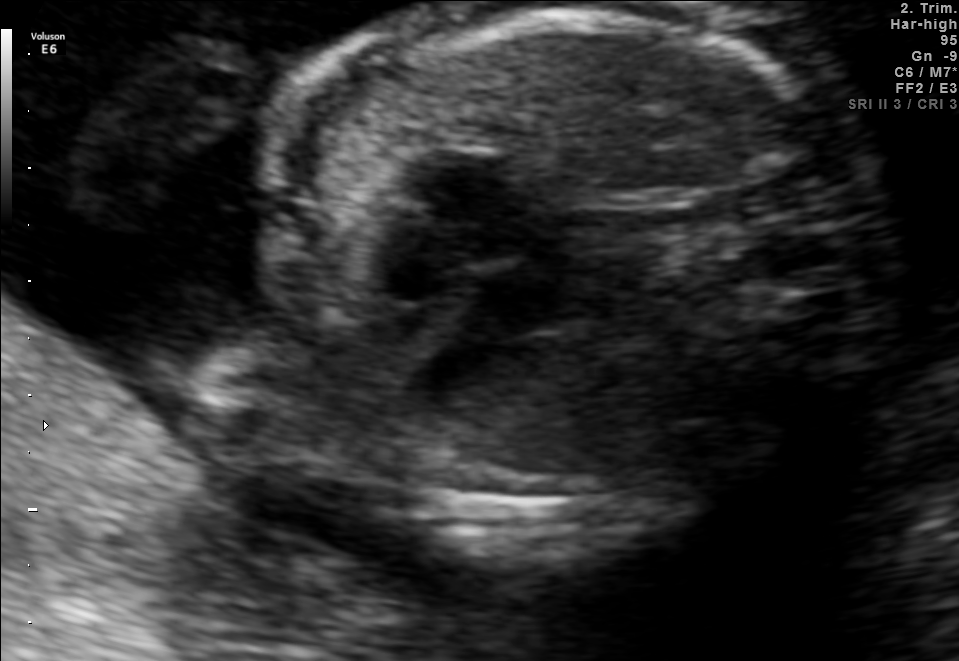
Which standard ultrasound plane is shown: fetal abdomen, fetal brain, fetal femur, fetal thorax, maternal cervix, or other? If it's fetal brain and one of the three standard brain planes (trans-thalamic, trans-cerebellum, trans-ventricular), name which.

Fetal thorax